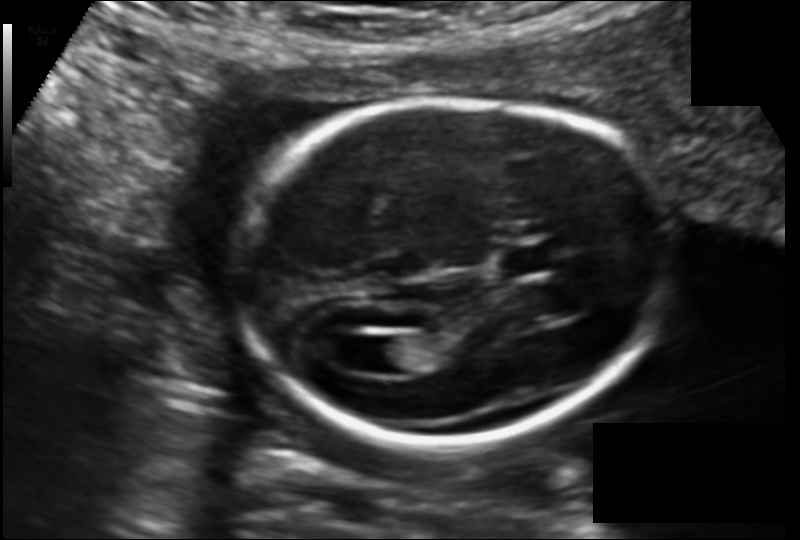
Fetal head ultrasound. Image width: 107.8 mm. Give [x1,y1,x2,y2] bounding boxes for each visible structure among: fetal head, CSP, LV.

Head: [238,98,669,444]
CSP: [495,239,564,280]
Lateral ventricle: [366,335,420,374]